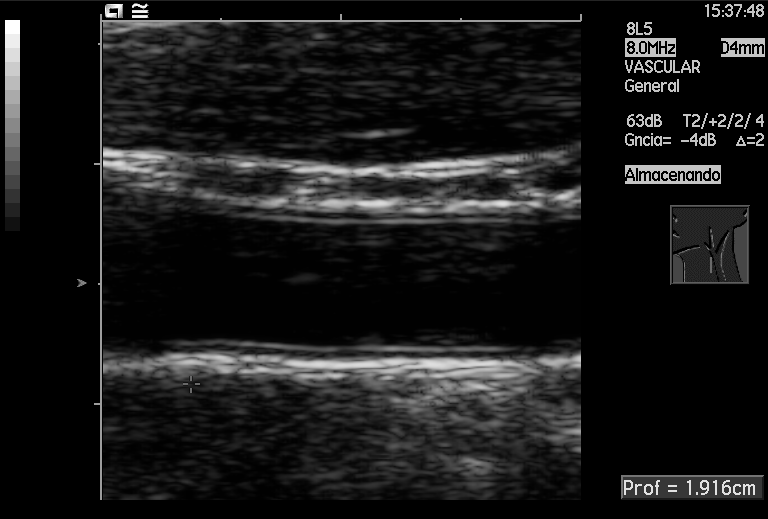
Which standard ultrasound plane is shown: fetal abdomen, fetal brain, fetal femur, fetal thorax, maternal cervix, or other? If it's fetal brain and one of the three standard brain planes (trans-thalamic, trans-cerebellum, trans-ventricular), name which.

Other